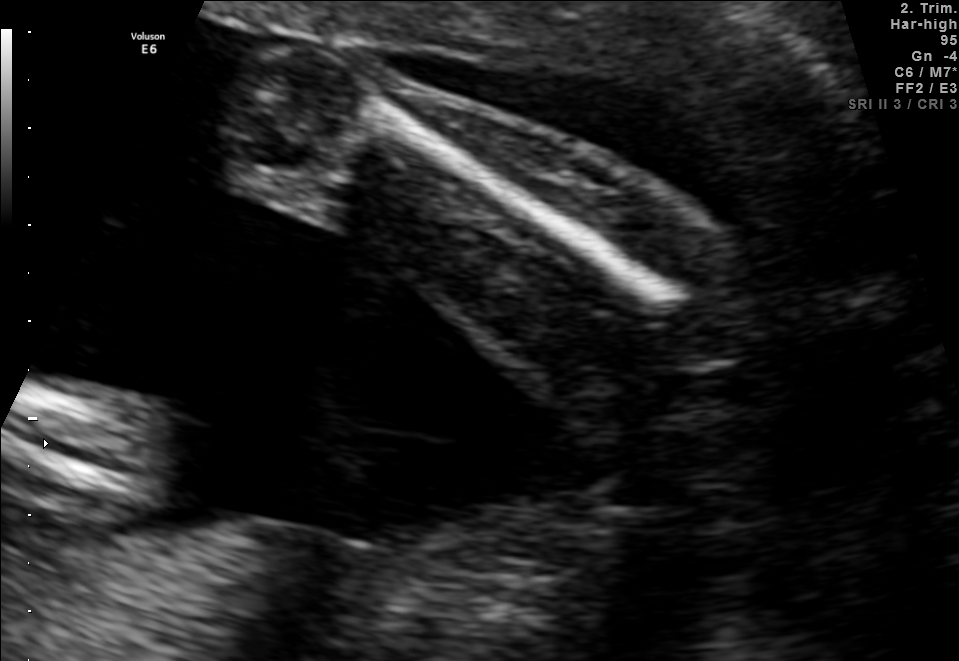
This is a 2D ultrasound frame. Does it show fetal abdomen, fetal brain, fetal femur, fetal thorax, maternal cervix, or other? If it's fetal brain and one of the three standard brain planes (trans-thalamic, trans-cerebellum, trans-ventricular), name which.

Fetal femur